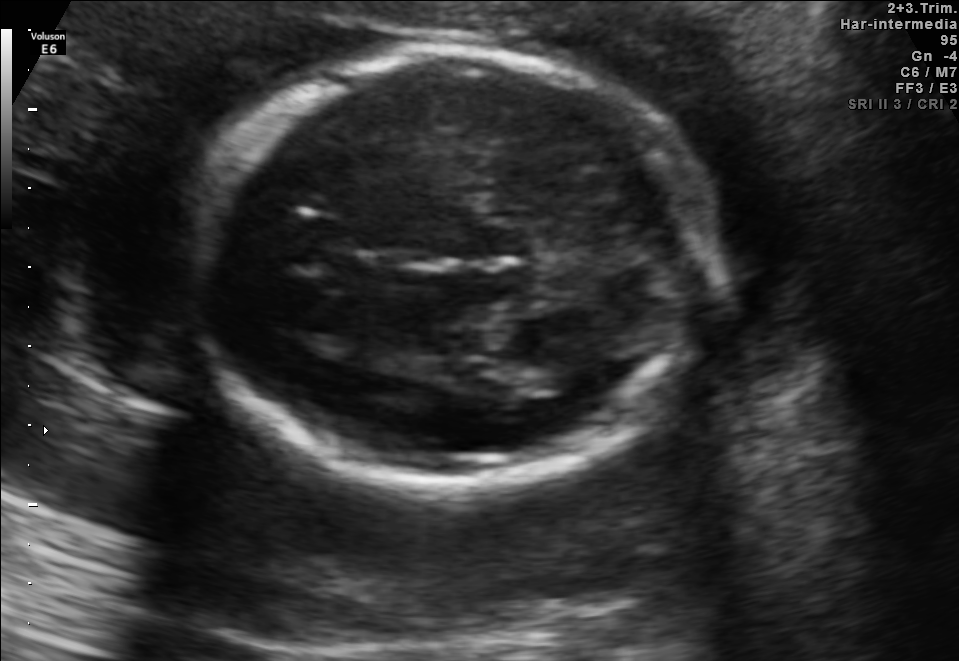
Fetal brain, trans-thalamic plane. Locate the fetal head.

Head: [194,46,709,485]